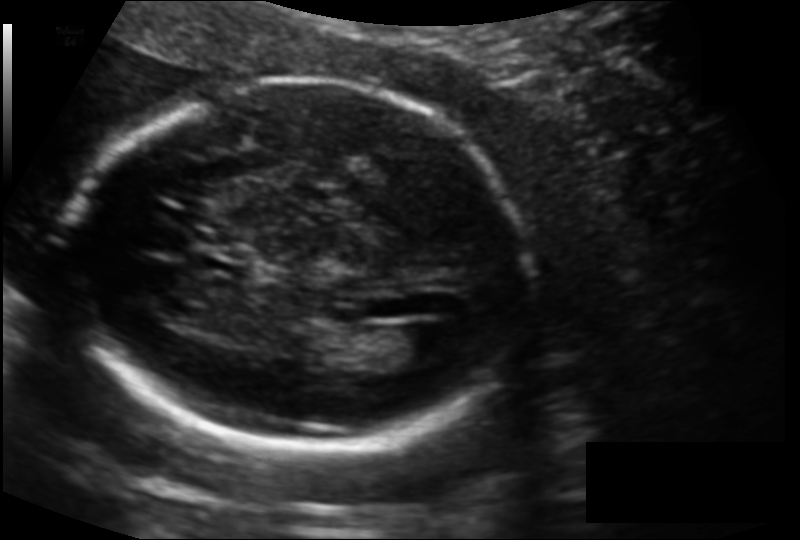
What is the fetal head circumference? Image width is 101.6 mm.

168.7 mm